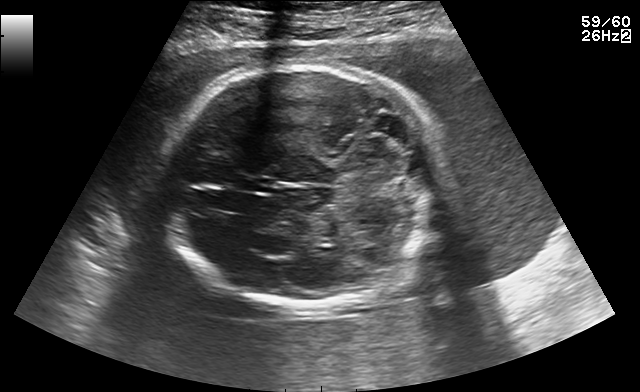
Fetal brain, trans-cerebellum plane. Where is the cavum septum pellucidum?

CSP bounding box: [237,174,273,195]